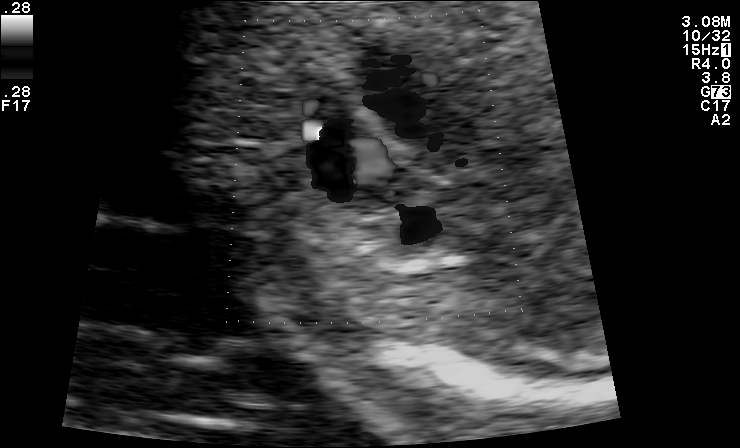
Classify this ultrasound image as one of these — fetal abdomen, fetal brain, fetal femur, fetal thorax, maternal cervix, or other. If it's fetal brain and one of the three standard brain planes (trans-thalamic, trans-cerebellum, trans-ventricular), name which.

Other